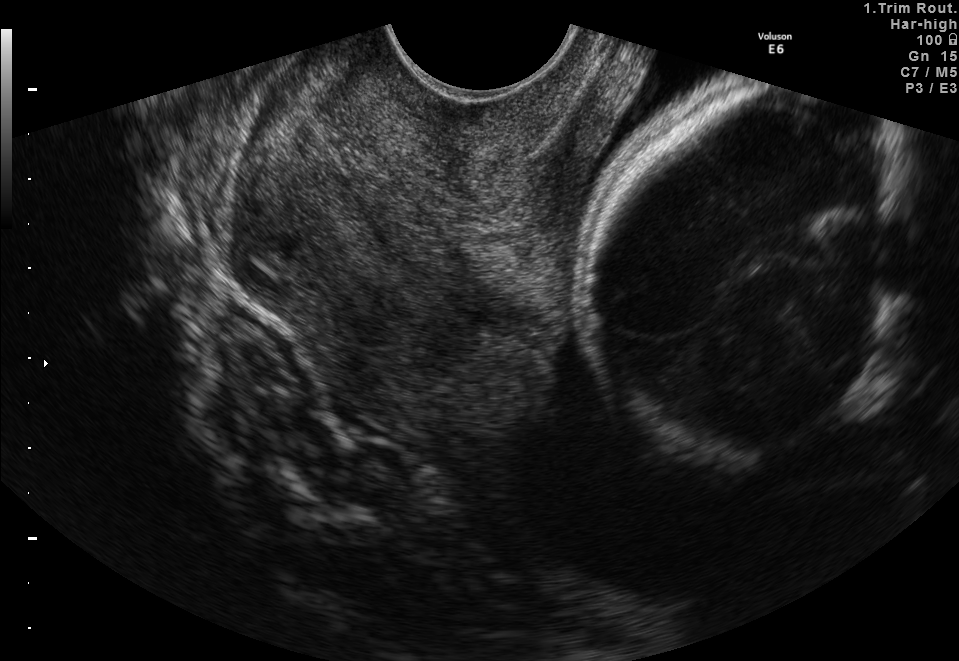
Which standard ultrasound plane is shown: fetal abdomen, fetal brain, fetal femur, fetal thorax, maternal cervix, or other? If it's fetal brain and one of the three standard brain planes (trans-thalamic, trans-cerebellum, trans-ventricular), name which.

Maternal cervix